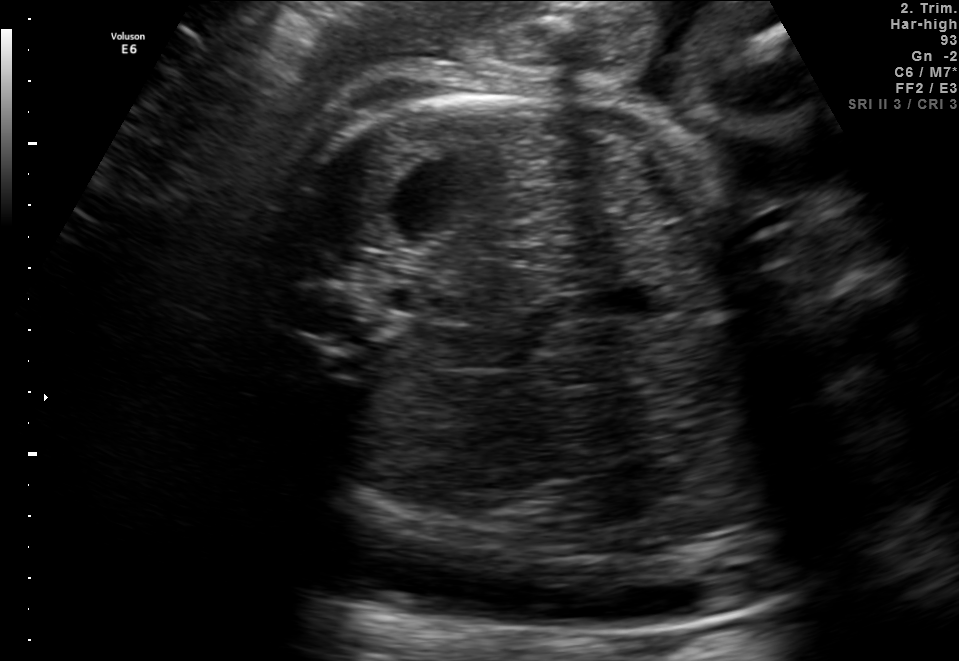
This is a 2D ultrasound frame. Does it show fetal abdomen, fetal brain, fetal femur, fetal thorax, maternal cervix, or other? If it's fetal brain and one of the three standard brain planes (trans-thalamic, trans-cerebellum, trans-ventricular), name which.

Fetal abdomen